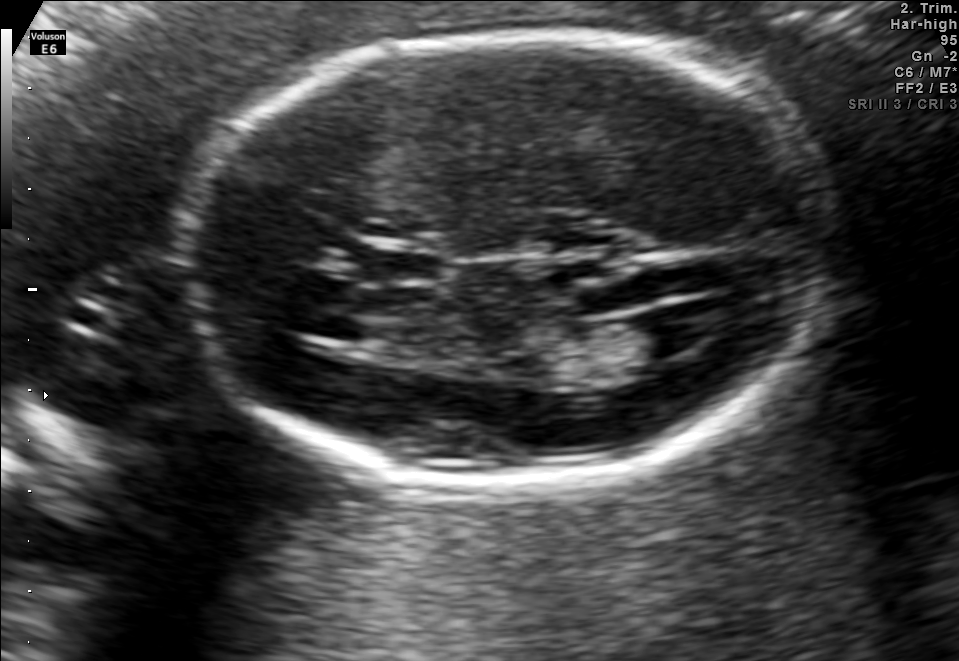
Fetal brain, trans-ventricular plane. Give [x1,y1,x2,y2] bounding boxes for each visible structure among: fetal head, CSP, LV.

Head: [166,25,843,494]
CSP: [387,251,438,281]
Lateral ventricle: [631,298,715,361]